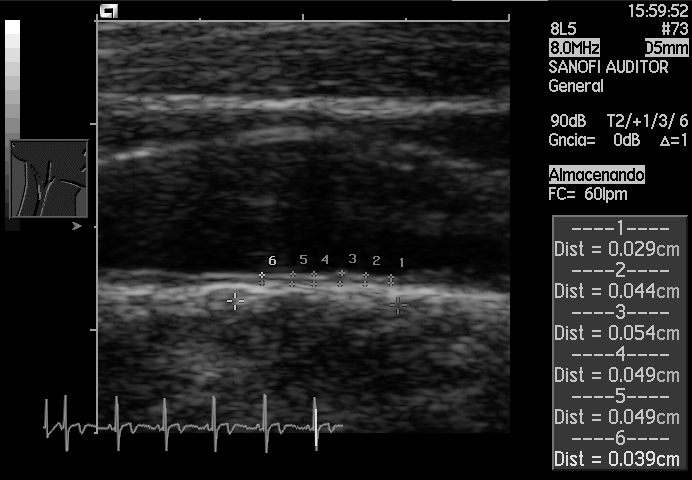
Which standard ultrasound plane is shown: fetal abdomen, fetal brain, fetal femur, fetal thorax, maternal cervix, or other? If it's fetal brain and one of the three standard brain planes (trans-thalamic, trans-cerebellum, trans-ventricular), name which.

Other